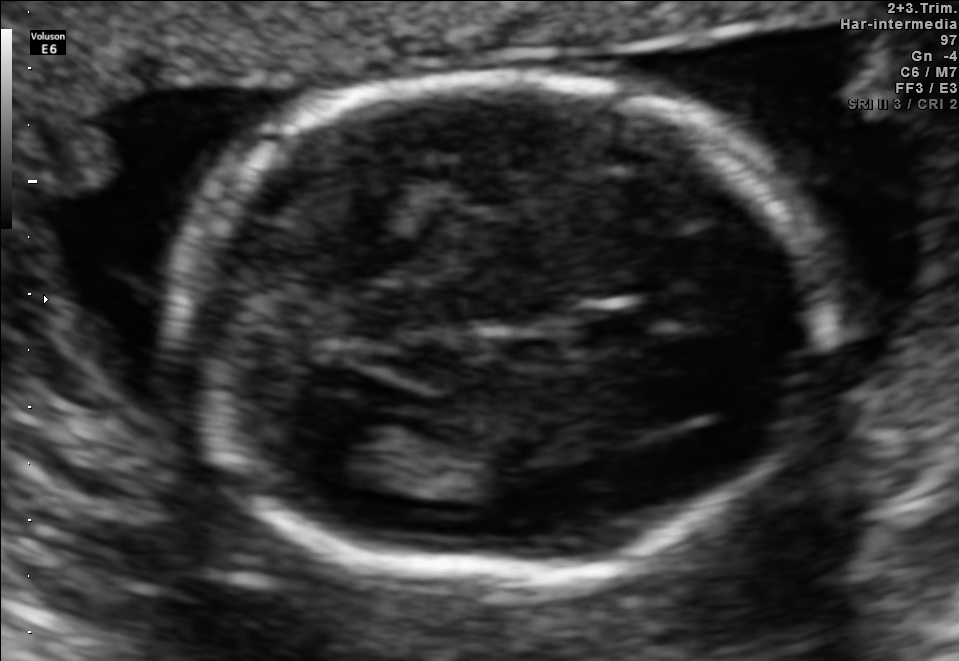
Fetal brain, trans-thalamic plane. Locate the fetal head and, if visible, the cavum septum pellucidum (CSP) and lateral ventricle (LV). Give bounding boxes as [x1,y1,x2,y2].

Head: [171,74,838,577]
CSP: [573,303,662,355]
Lateral ventricle: [316,405,436,494]